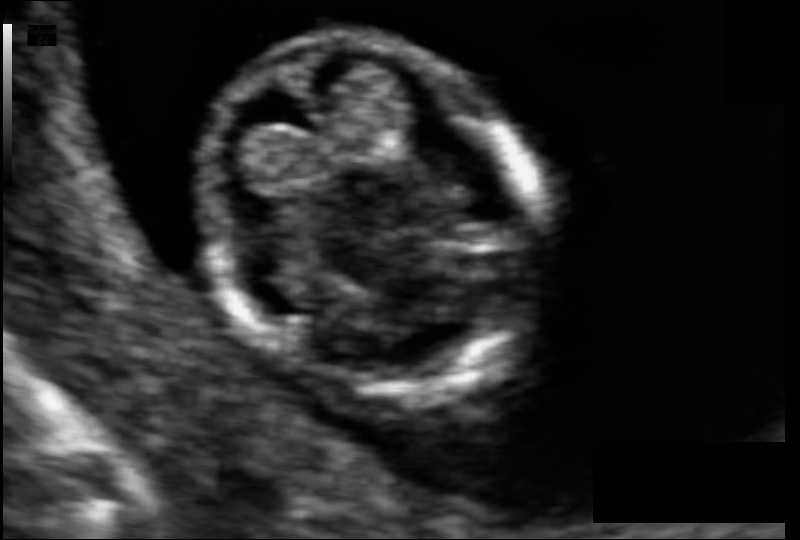
Fetal head ultrasound. Image width: 50.8 mm. Locate the fetal head.

Head: [206,35,537,402]